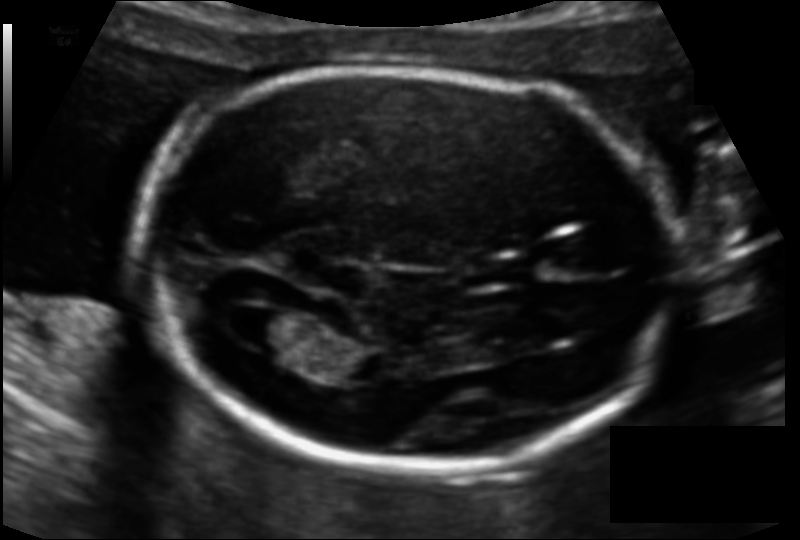
Fetal head ultrasound. Image width: 89.1 mm. Locate the cavum septum pellucidum.

CSP: [468,252,532,293]